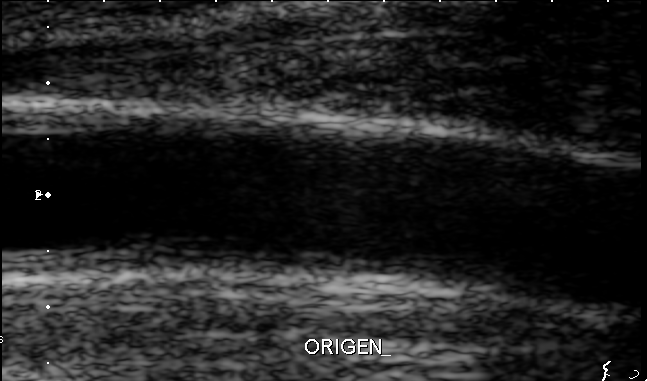
Classify this ultrasound image as one of these — fetal abdomen, fetal brain, fetal femur, fetal thorax, maternal cervix, or other. If it's fetal brain and one of the three standard brain planes (trans-thalamic, trans-cerebellum, trans-ventricular), name which.

Other